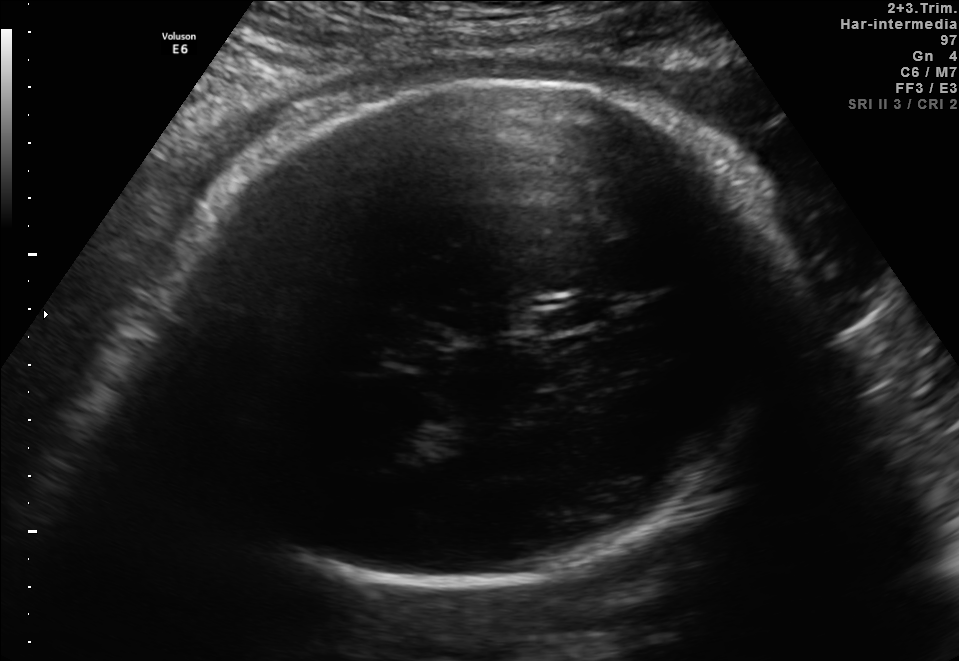
Fetal brain, trans-thalamic plane. Where is the cavum septum pellucidum?

CSP bounding box: [529,300,601,336]